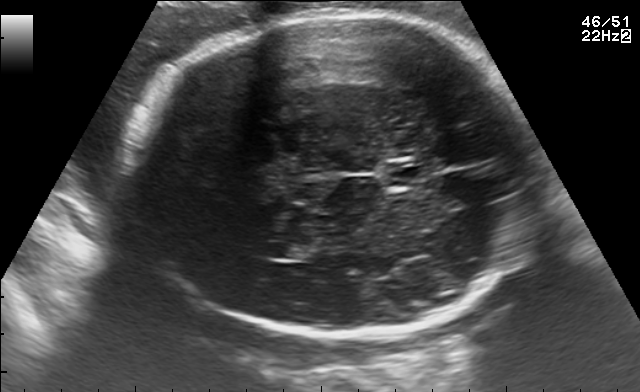
Fetal brain, trans-thalamic plane. Where is the lateral ventricle?

Lateral ventricle bounding box: [261,240,312,260]